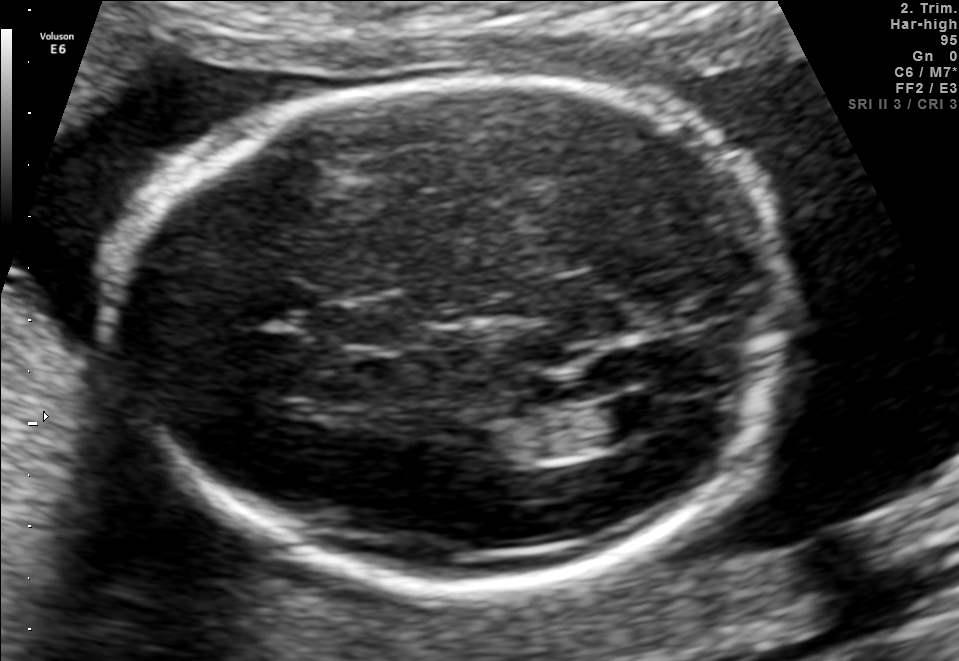
Fetal brain, trans-ventricular plane. Locate the lateral ventricle.

Lateral ventricle: [592,380,680,448]